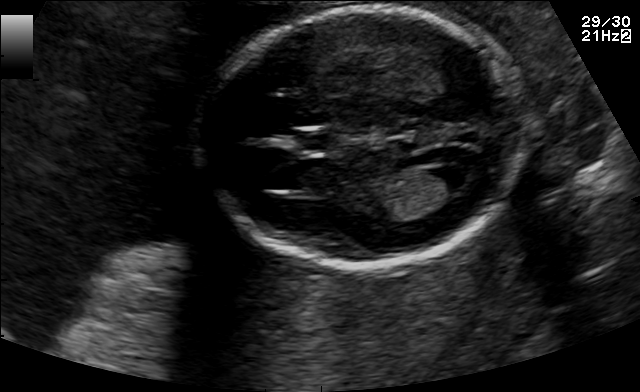
In this fetal brain, trans-ventricular plane, give the bounding box of the cavum septum pellucidum.

[296,131,329,149]